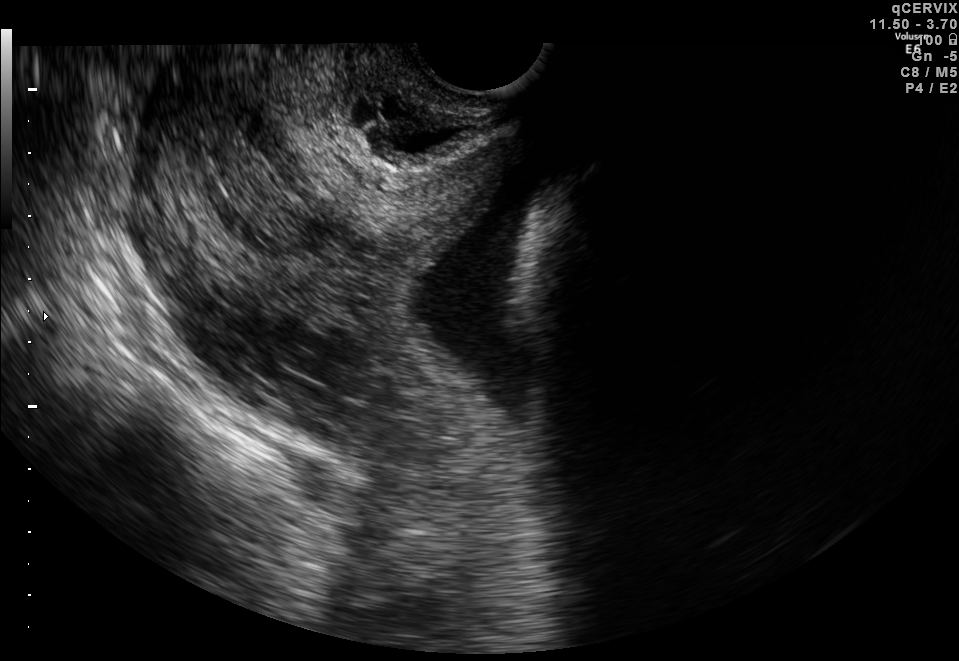
Which standard ultrasound plane is shown: fetal abdomen, fetal brain, fetal femur, fetal thorax, maternal cervix, or other? If it's fetal brain and one of the three standard brain planes (trans-thalamic, trans-cerebellum, trans-ventricular), name which.

Maternal cervix